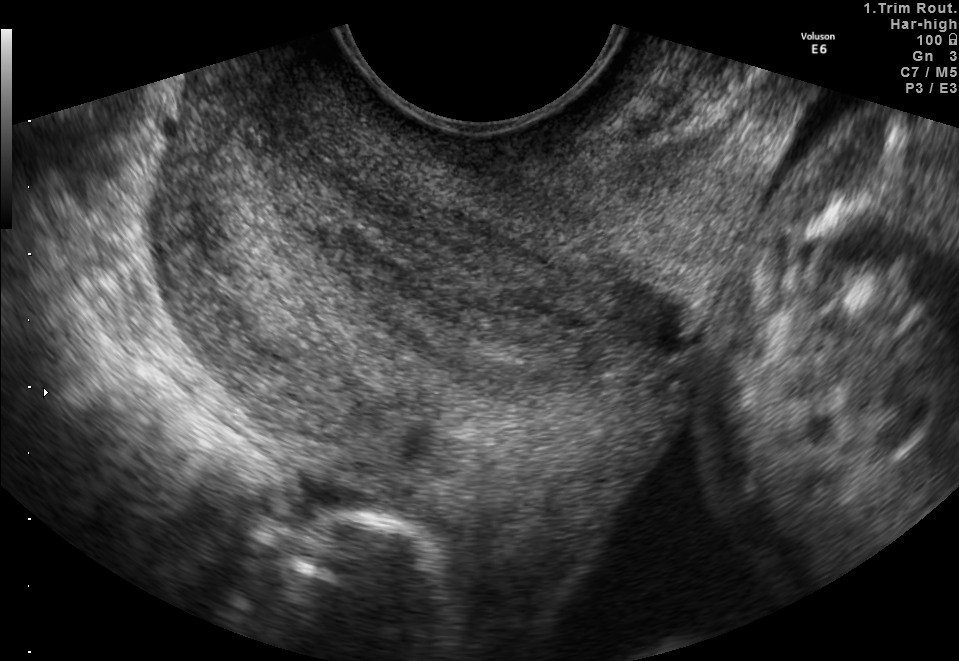
Classify this ultrasound image as one of these — fetal abdomen, fetal brain, fetal femur, fetal thorax, maternal cervix, or other. If it's fetal brain and one of the three standard brain planes (trans-thalamic, trans-cerebellum, trans-ventricular), name which.

Maternal cervix